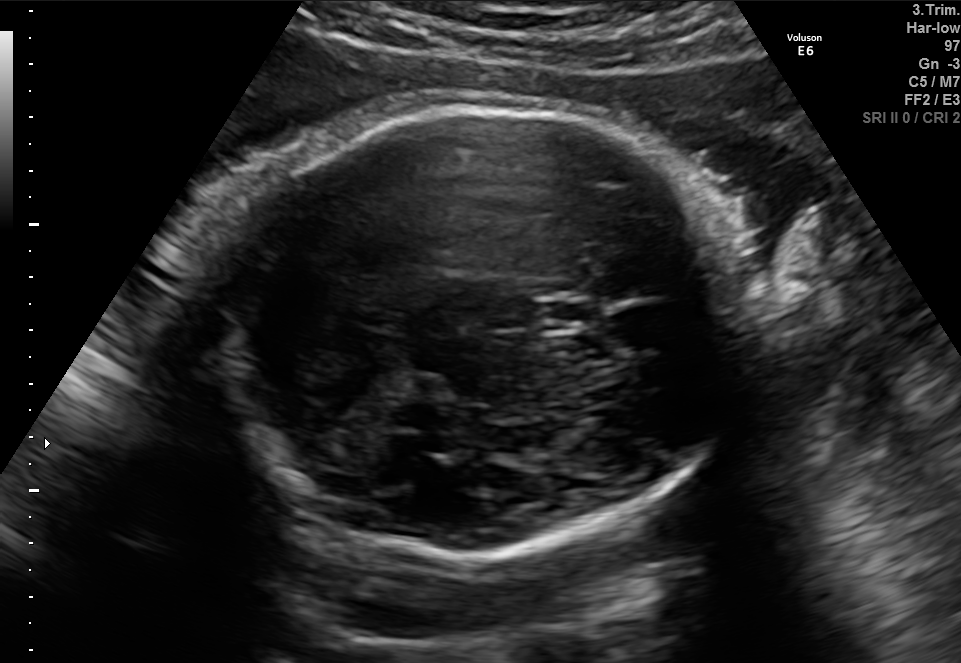
Fetal brain, trans-thalamic plane. Locate the fetal head.

Head: [218,105,755,558]